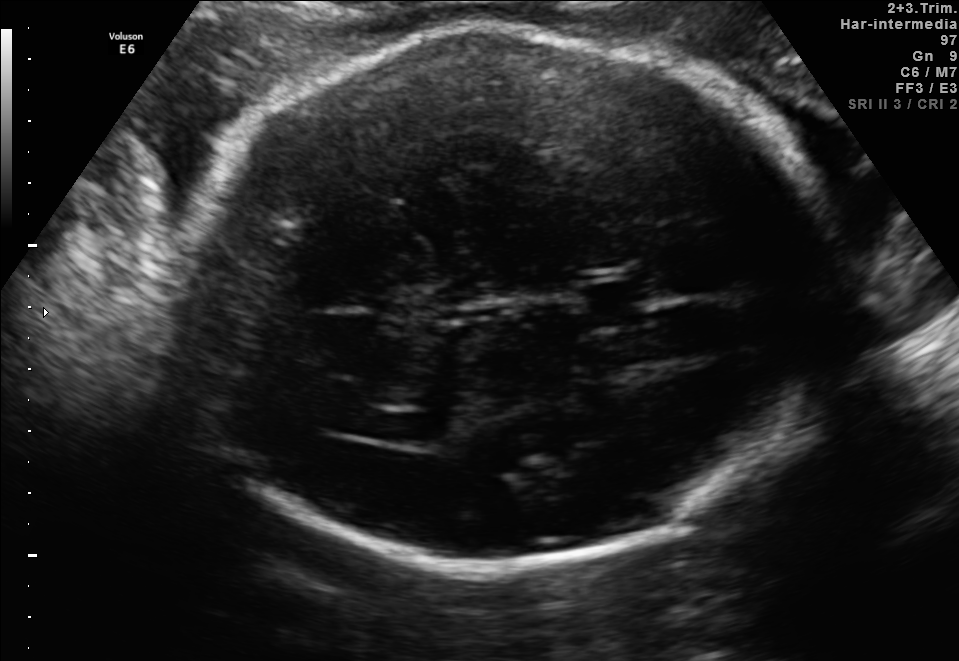
In this fetal brain, trans-ventricular plane, give the bounding box of the lateral ventricle.

[379,408,461,450]